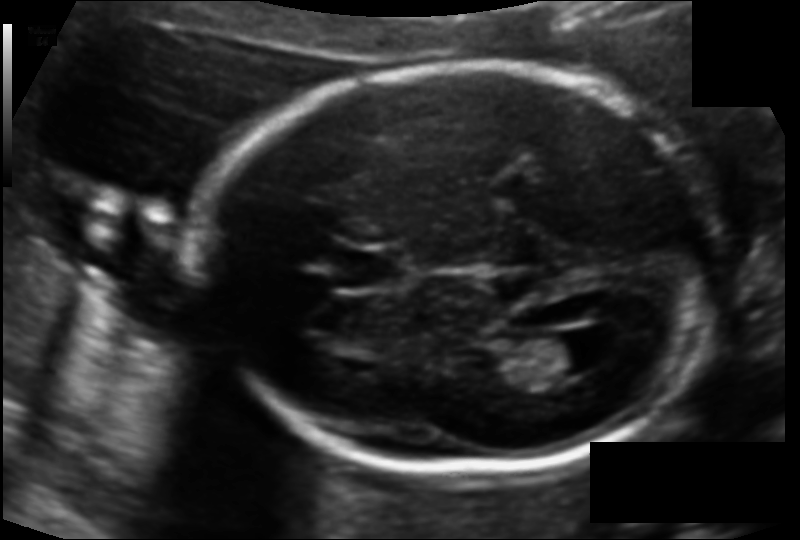
Estimate the fetal head circumference from this 2D ultrasound.

Head circumference: 177.4 mm (image width 94.2 mm).